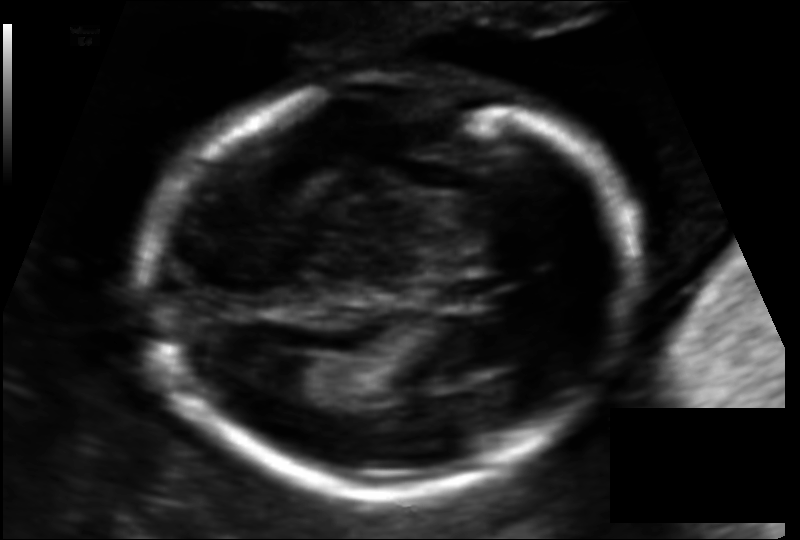
Fetal head ultrasound. Image width: 92.3 mm. Locate the lateral ventricle.

Lateral ventricle: [255,352,339,403]